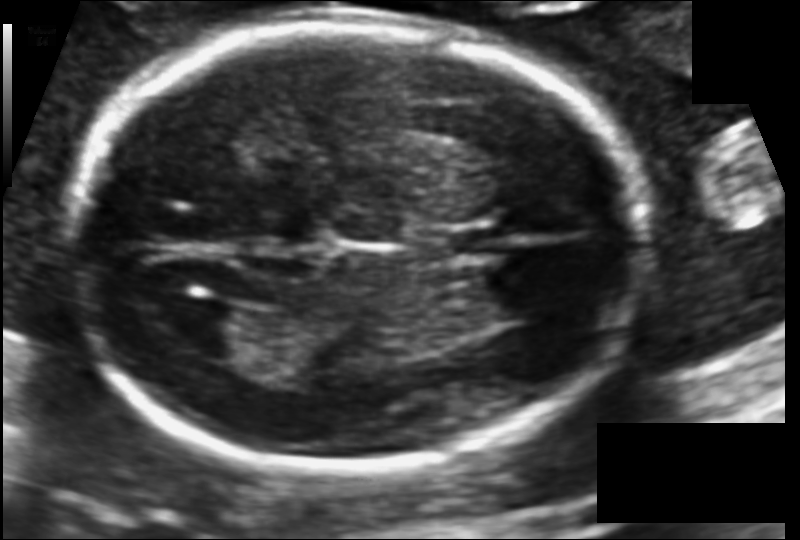
Estimate the fetal head circumference from this 2D ultrasound. Image width: 90.1 mm.

Head circumference: 184.4 mm.